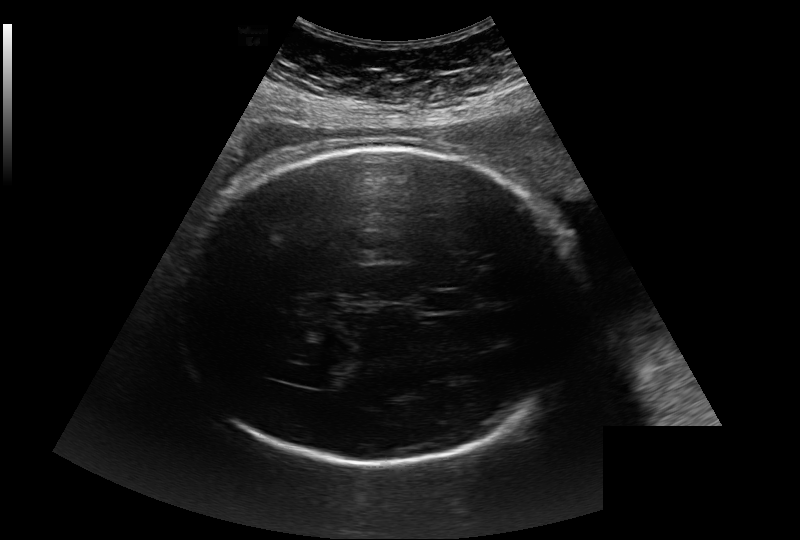
Fetal head ultrasound. Image width: 227.4 mm. Where is the cavum septum pellucidum?

CSP bounding box: [418,288,475,314]